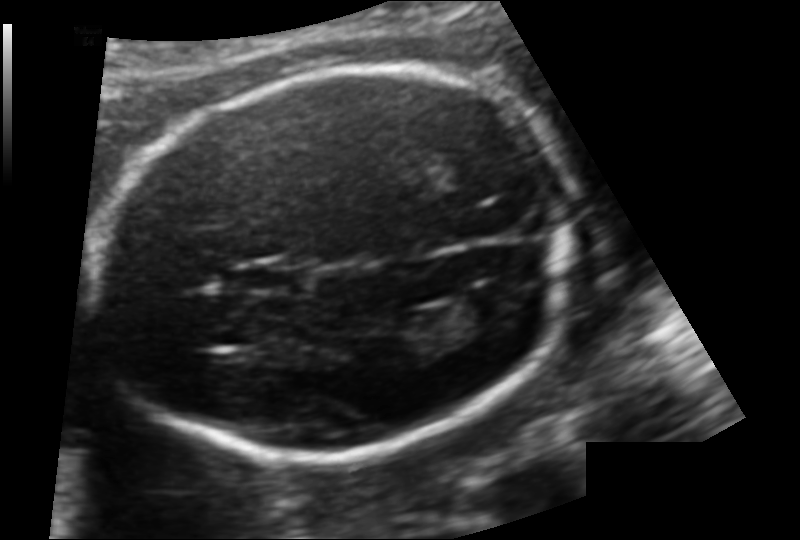
In this fetal head ultrasound, give the bounding box of the cavum septum pellucidum. Image width: 98.8 mm.

[230,255,308,300]